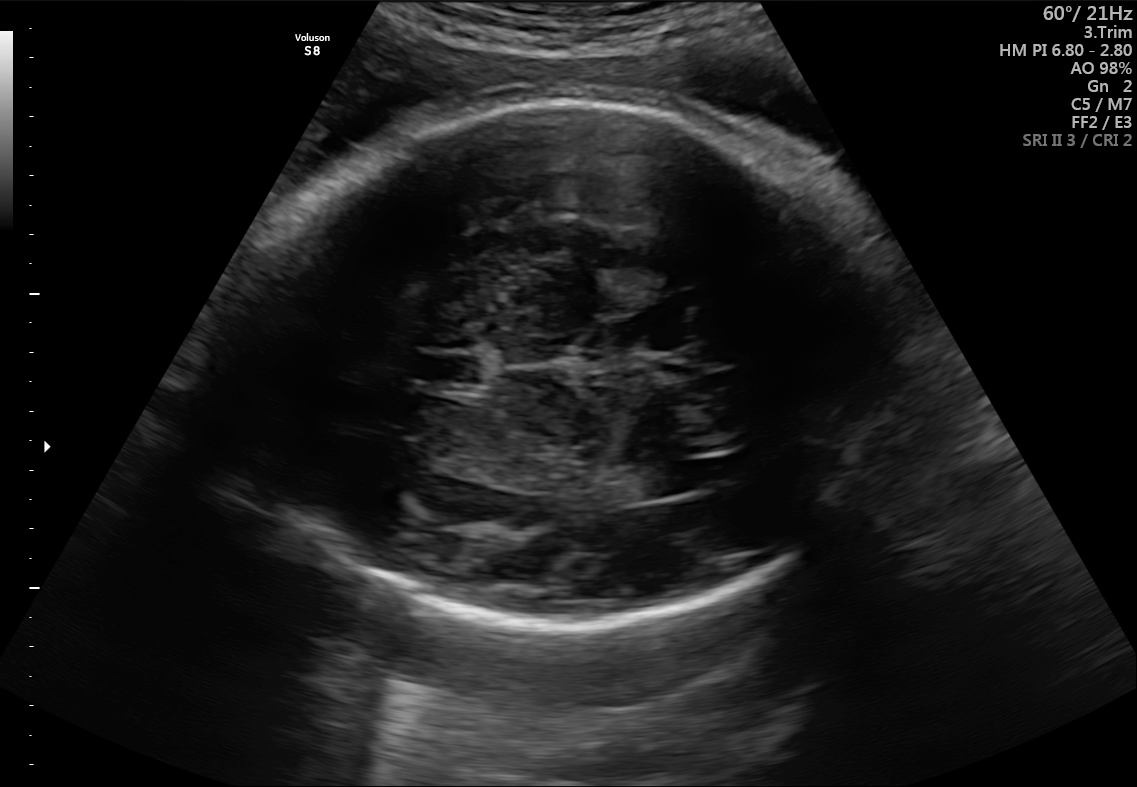
In this fetal brain, trans-ventricular plane, give the bounding box of the cavum septum pellucidum.

[423,354,481,384]